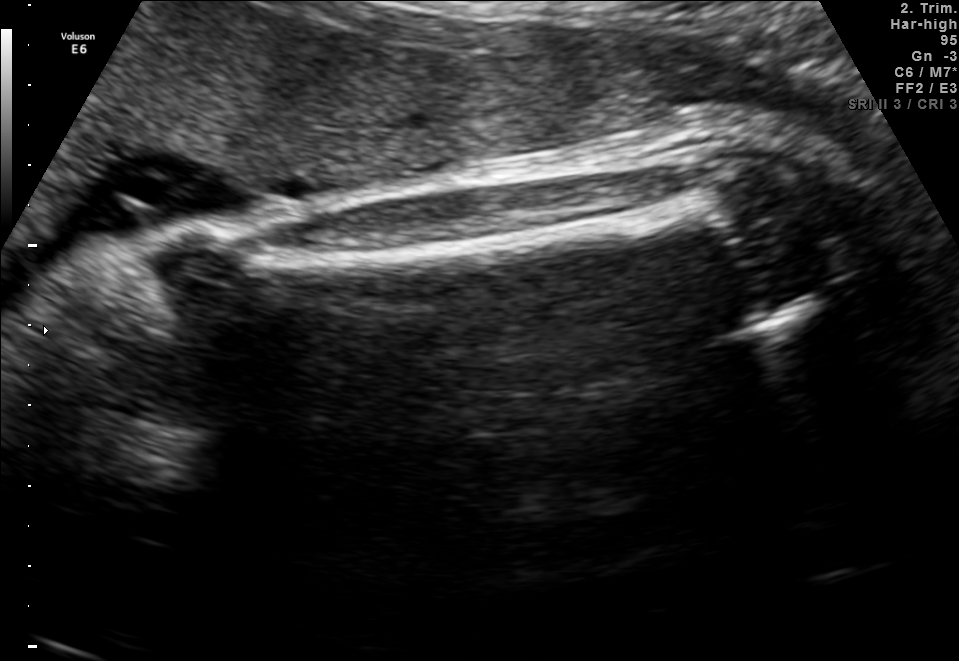
Identify the standard plane in this ultrasound image: fetal abdomen, fetal brain, fetal femur, fetal thorax, maternal cervix, or other. If it's fetal brain and one of the three standard brain planes (trans-thalamic, trans-cerebellum, trans-ventricular), name which.

Fetal femur